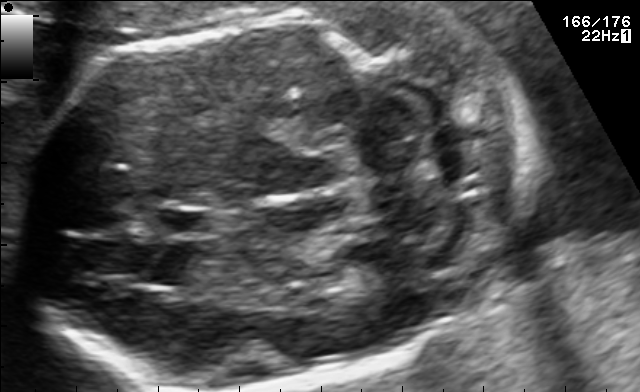
In this fetal brain, trans-cerebellum plane, give the bounding box of the fetal head.

[18,5,539,388]